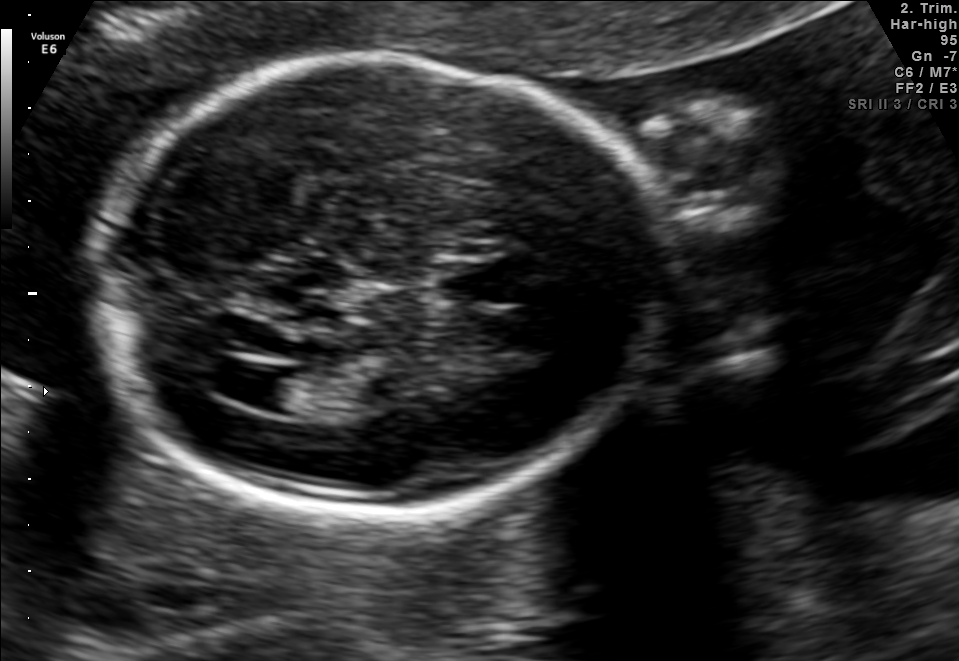
Fetal brain, trans-ventricular plane. Locate the cavum septum pellucidum.

CSP: [426,261,527,303]